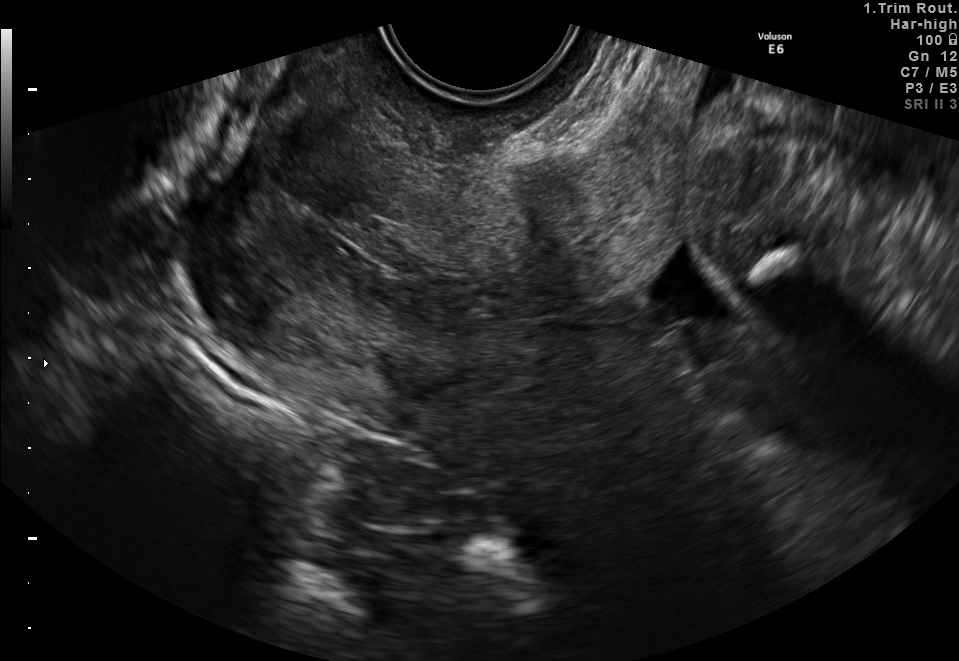
Which standard ultrasound plane is shown: fetal abdomen, fetal brain, fetal femur, fetal thorax, maternal cervix, or other? If it's fetal brain and one of the three standard brain planes (trans-thalamic, trans-cerebellum, trans-ventricular), name which.

Maternal cervix